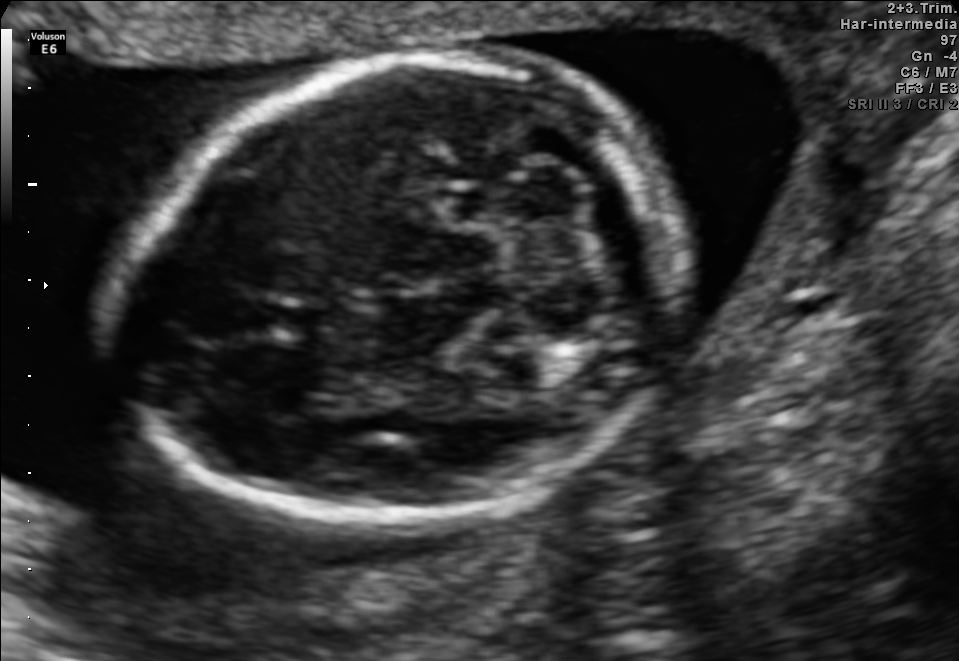
In this fetal brain, trans-cerebellum plane, give the bounding box of the fetal head.

[115,55,686,536]